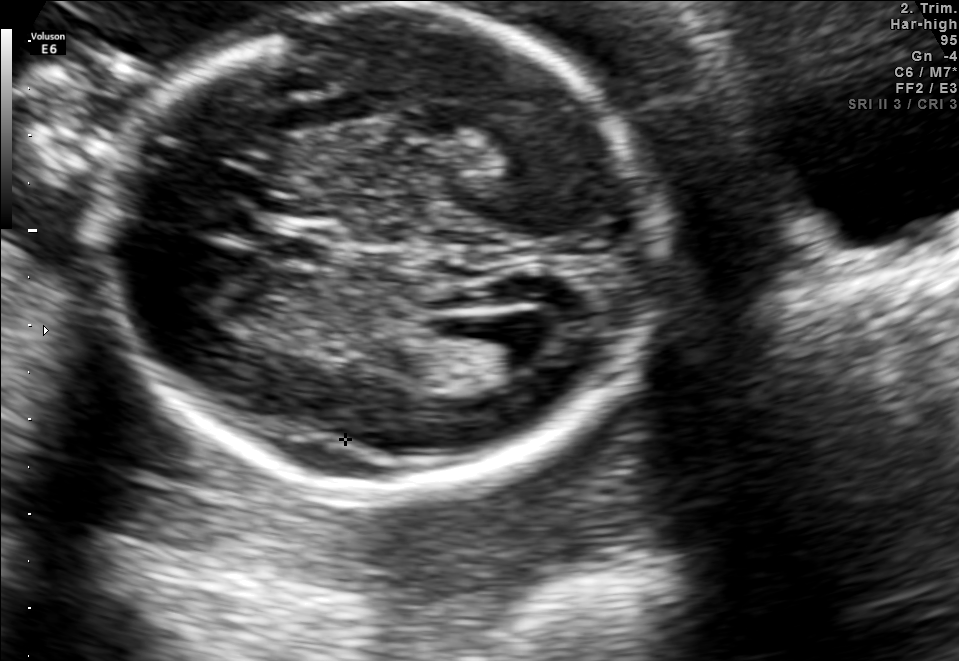
In this fetal brain, trans-ventricular plane, give the bounding box of the cavum septum pellucidum.

[276,232,332,267]